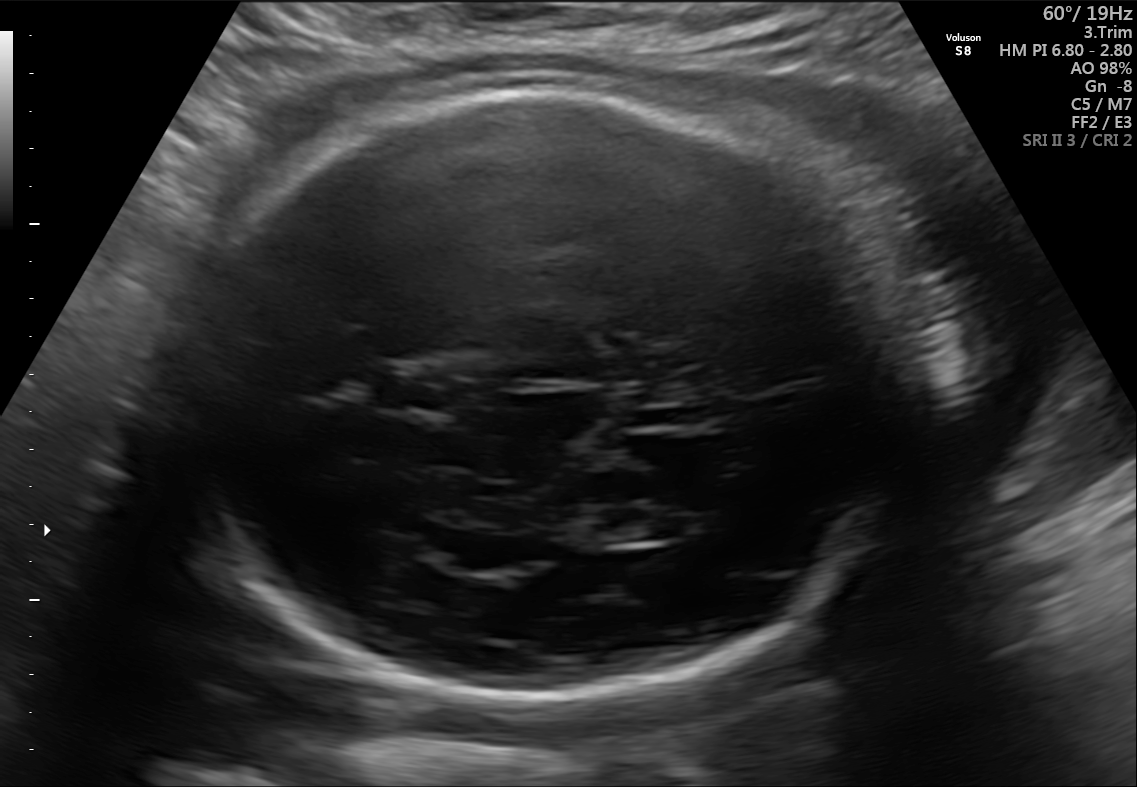
Fetal brain, trans-thalamic plane. Locate the fetal head and, if visible, the cavum septum pellucidum (CSP) and lateral ventricle (LV). Give bounding boxes as [x1,y1,x2,y2].

Head: [165,81,906,692]
CSP: [377,370,450,410]
Lateral ventricle: [568,504,678,549]